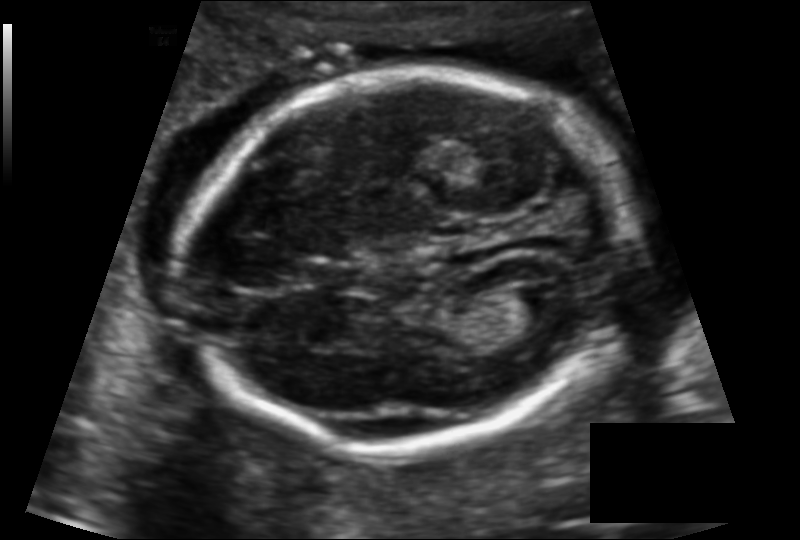
Fetal head ultrasound. Image width: 99.3 mm. Where is the fetal head?

Head bounding box: [178,74,634,453]